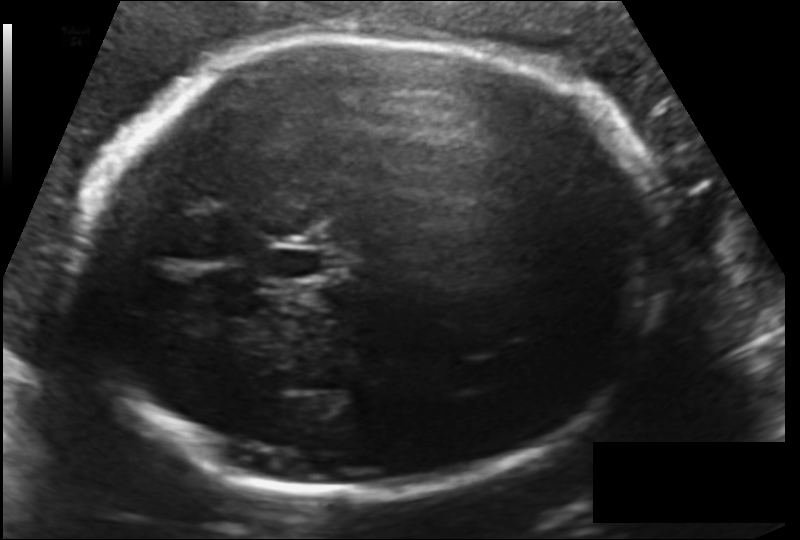
Estimate the fetal head circumference from this 2D ultrasound.

Head circumference: 255.8 mm (image width 122.1 mm).